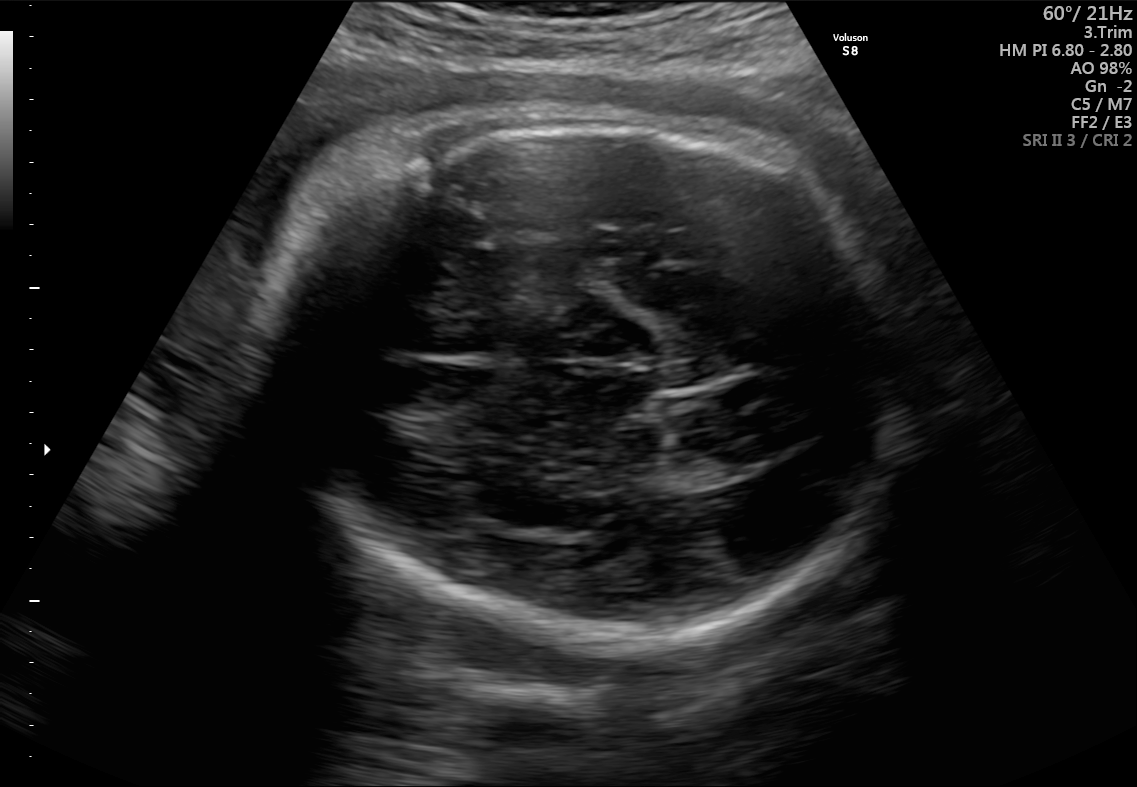
In this fetal brain, trans-thalamic plane, give the bounding box of the fetal head.

[280,111,909,650]